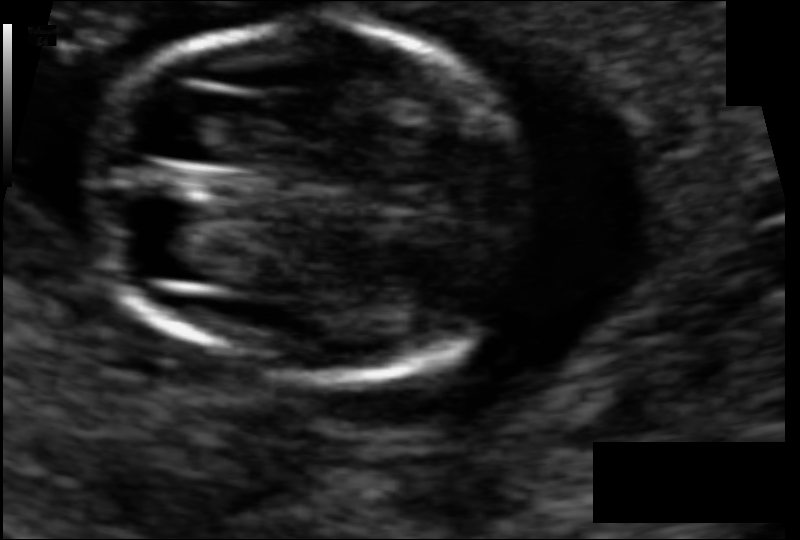
Fetal head ultrasound. Image width: 48.6 mm. Locate the fetal head and, if visible, the cavum septum pellucidum (CSP) and lateral ventricle (LV). Give bounding boxes as [x1,y1,x2,y2].

Head: [93,21,542,383]